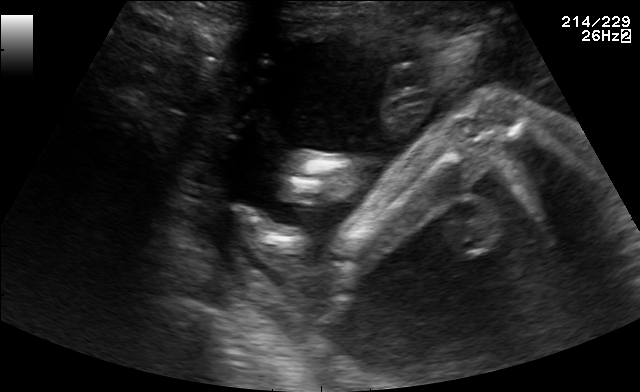
Classify this ultrasound image as one of these — fetal abdomen, fetal brain, fetal femur, fetal thorax, maternal cervix, or other. If it's fetal brain and one of the three standard brain planes (trans-thalamic, trans-cerebellum, trans-ventricular), name which.

Other